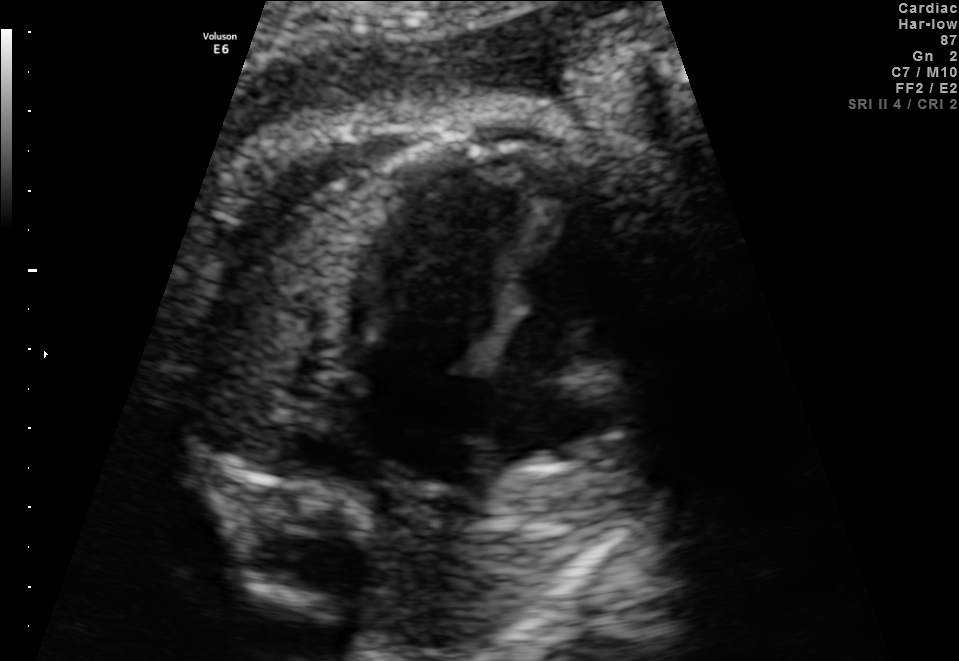
Identify the standard plane in this ultrasound image: fetal abdomen, fetal brain, fetal femur, fetal thorax, maternal cervix, or other. If it's fetal brain and one of the three standard brain planes (trans-thalamic, trans-cerebellum, trans-ventricular), name which.

Fetal thorax